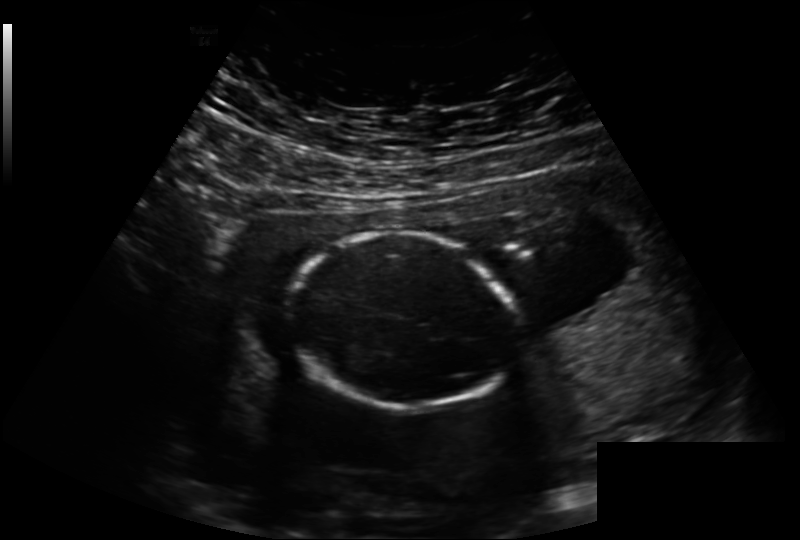
Fetal head ultrasound. Image width: 177.0 mm. Where is the fetal head?

Head bounding box: [290,232,518,409]